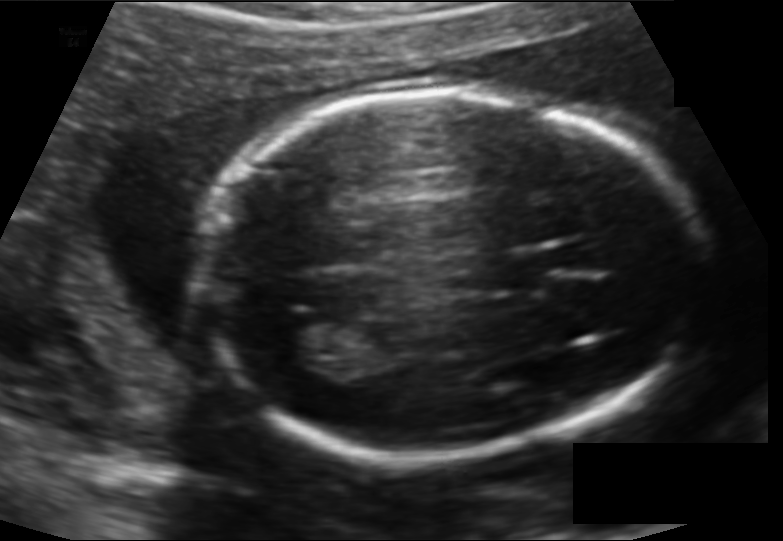
Fetal head ultrasound. Image width: 100.2 mm. Locate the fetal head.

Head: [191,92,698,455]